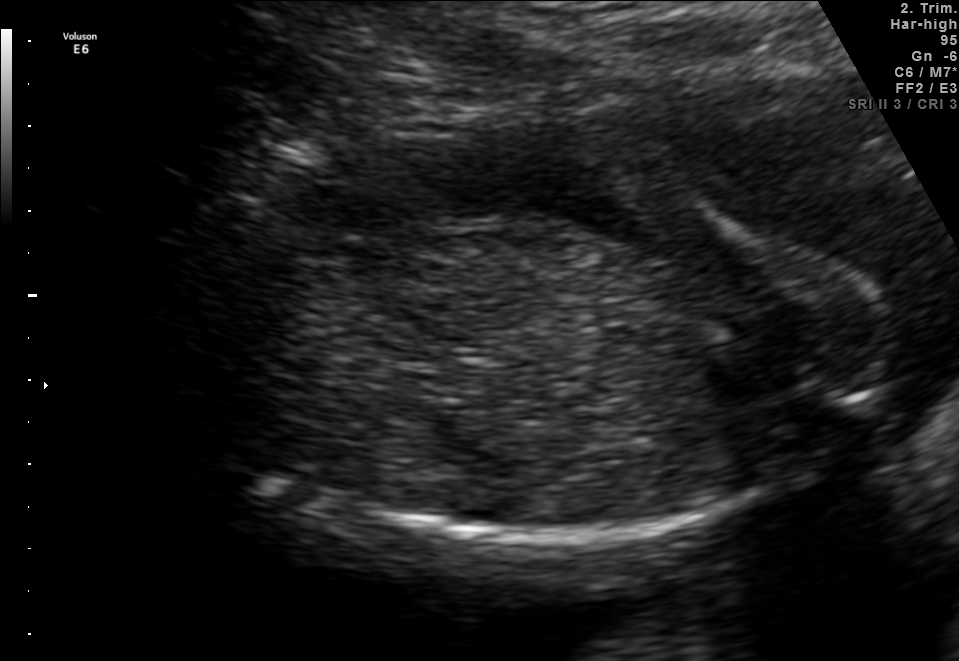
Classify this ultrasound image as one of these — fetal abdomen, fetal brain, fetal femur, fetal thorax, maternal cervix, or other. If it's fetal brain and one of the three standard brain planes (trans-thalamic, trans-cerebellum, trans-ventricular), name which.

Other